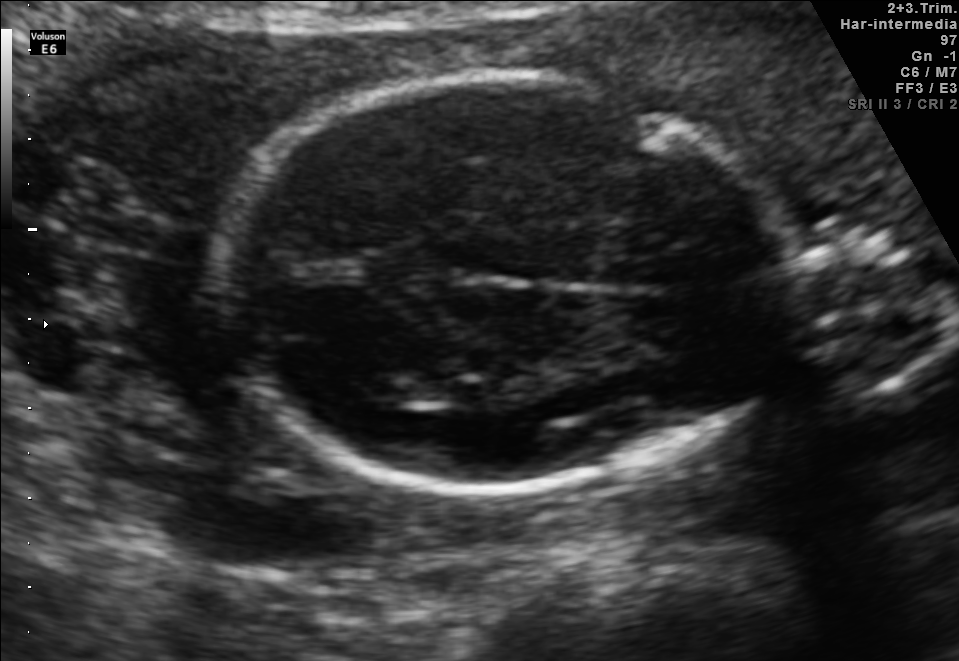
Fetal brain, trans-thalamic plane. Locate the fetal head.

Head: [217,74,788,491]